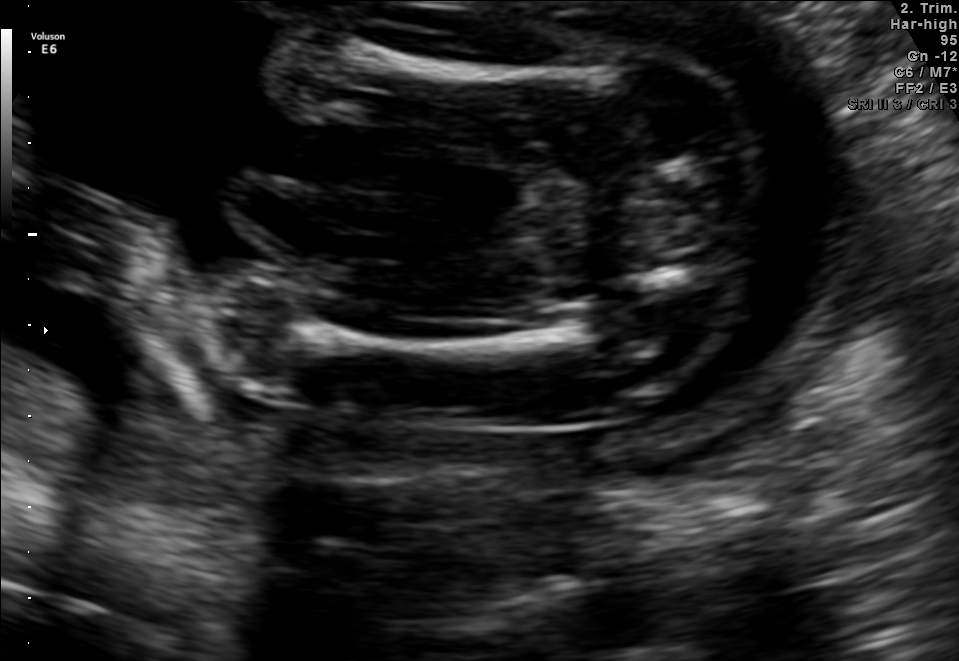
This is a 2D ultrasound frame. Does it show fetal abdomen, fetal brain, fetal femur, fetal thorax, maternal cervix, or other? If it's fetal brain and one of the three standard brain planes (trans-thalamic, trans-cerebellum, trans-ventricular), name which.

Fetal femur